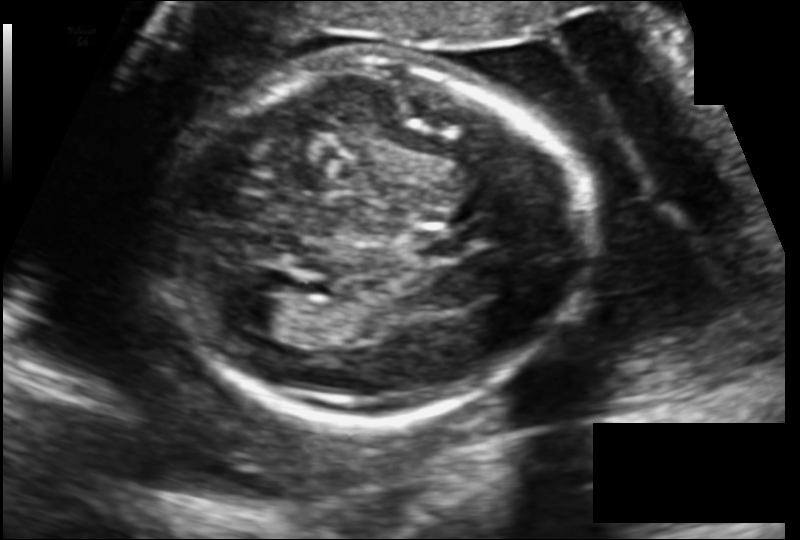
Fetal head ultrasound. Image width: 110.0 mm. Locate the lateral ventricle.

Lateral ventricle: [224,291,290,335]